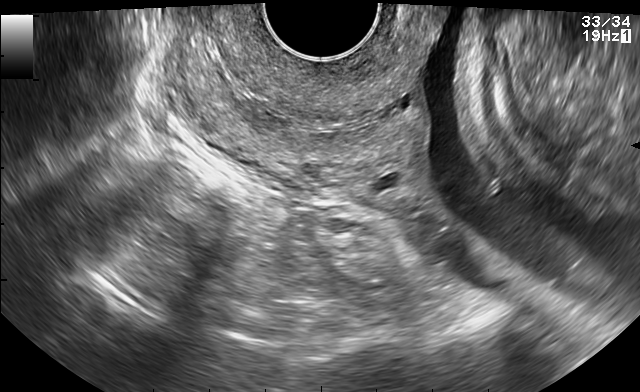
Which standard ultrasound plane is shown: fetal abdomen, fetal brain, fetal femur, fetal thorax, maternal cervix, or other? If it's fetal brain and one of the three standard brain planes (trans-thalamic, trans-cerebellum, trans-ventricular), name which.

Maternal cervix